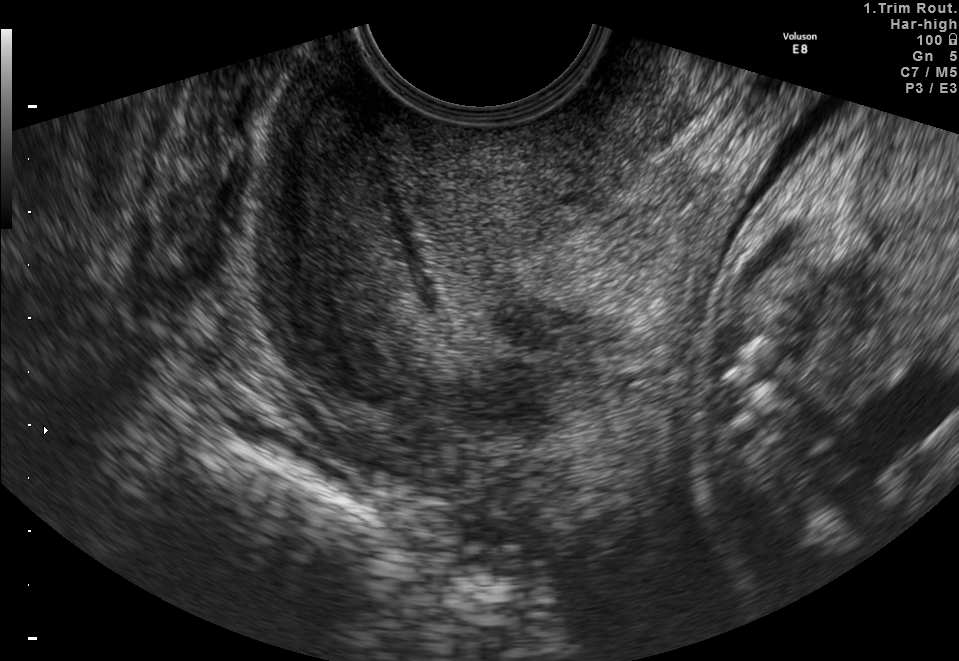
Classify this ultrasound image as one of these — fetal abdomen, fetal brain, fetal femur, fetal thorax, maternal cervix, or other. If it's fetal brain and one of the three standard brain planes (trans-thalamic, trans-cerebellum, trans-ventricular), name which.

Maternal cervix